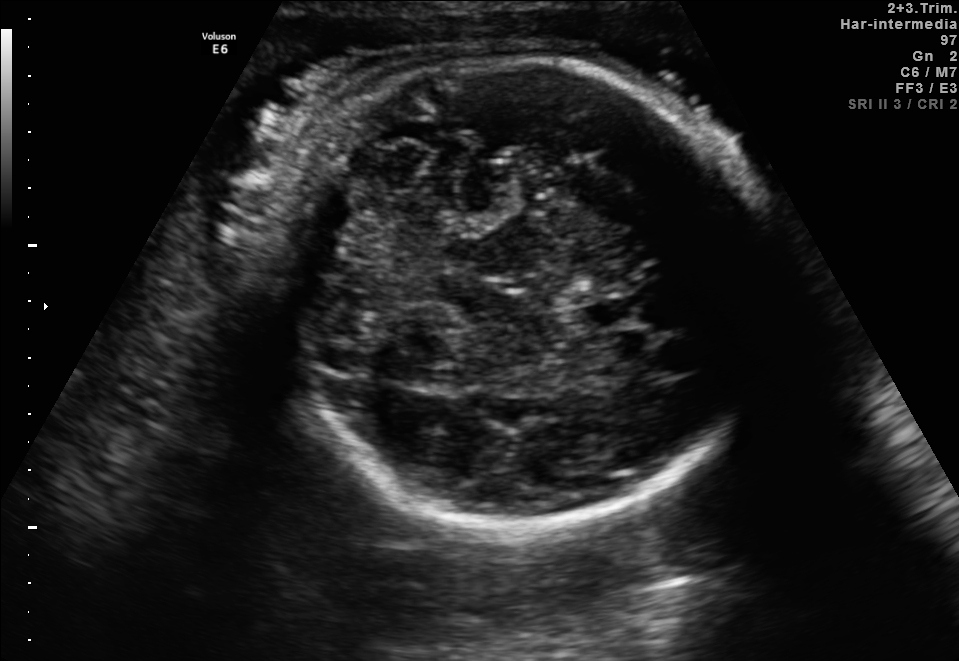
Fetal brain, trans-cerebellum plane. Locate the fetal head and, if visible, the cavum septum pellucidum (CSP) and lateral ventricle (LV). Give bounding boxes as [x1,y1,x2,y2].

Head: [247,59,776,526]
CSP: [576,291,640,331]